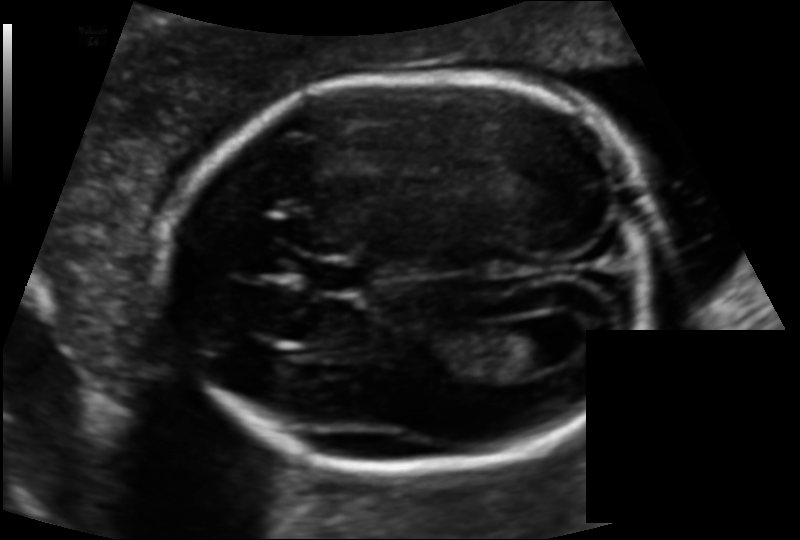
Fetal head ultrasound. Image width: 95.5 mm. Where is the lateral ventricle?

Lateral ventricle bounding box: [490,317,567,378]